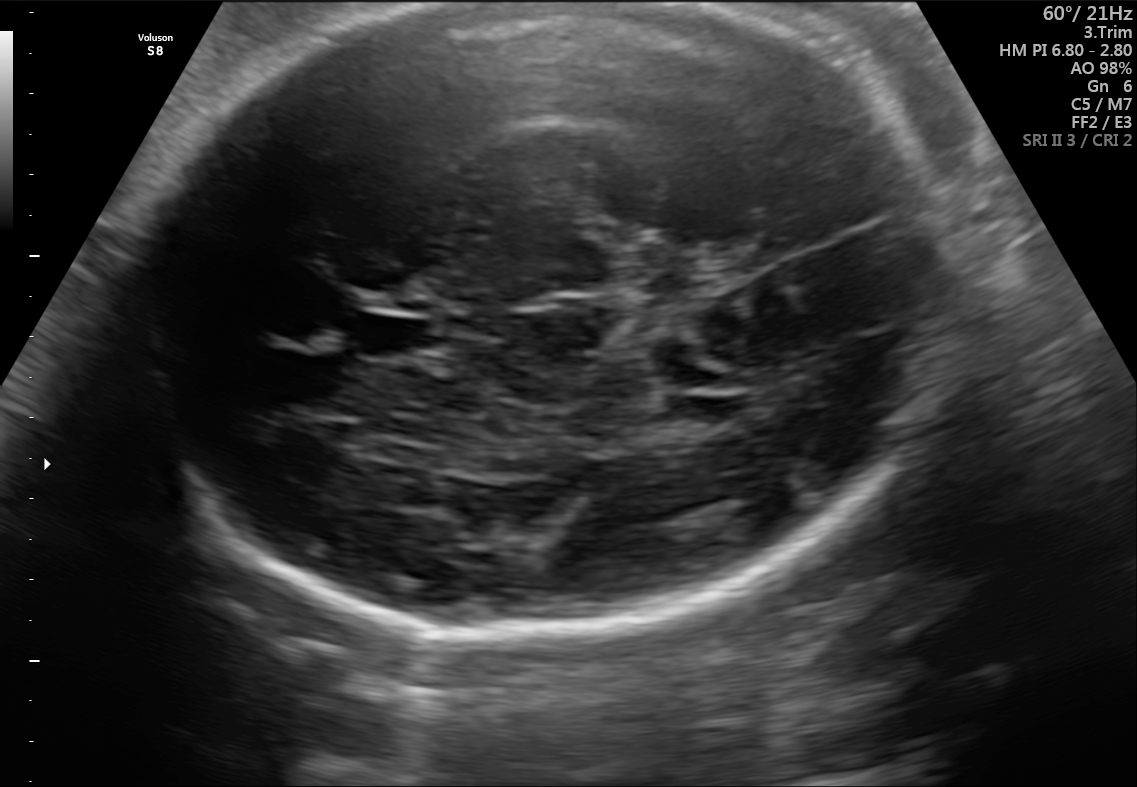
Fetal brain, trans-thalamic plane. Give [x1,y1,x2,y2] bounding boxes for each visible structure among: fetal head, CSP, LV.

Head: [128,4,950,645]
CSP: [357,314,432,360]